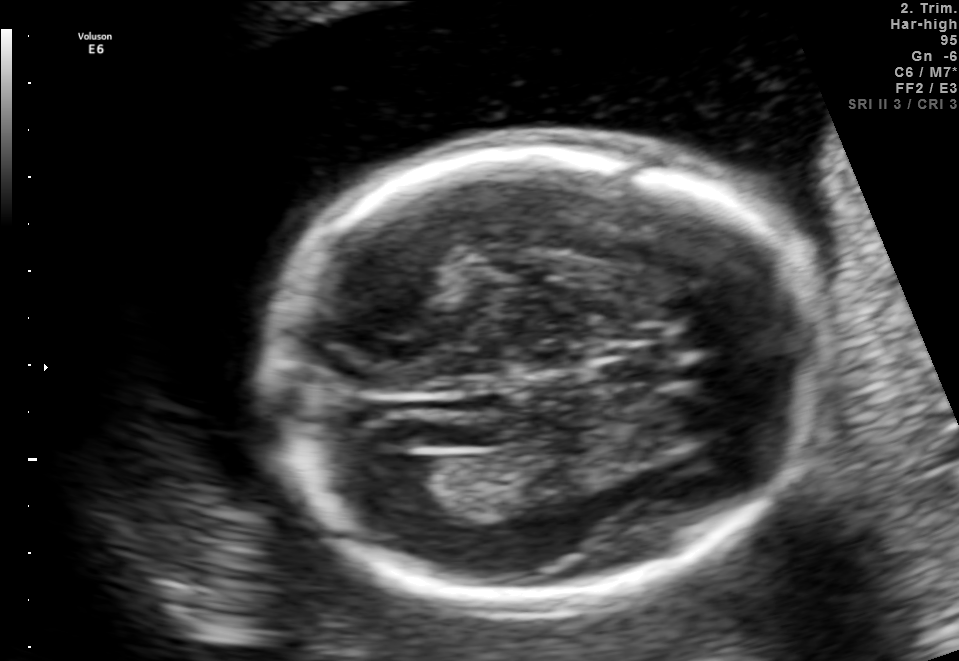
Fetal brain, trans-ventricular plane. Give [x1,y1,x2,y2] bounding boxes for each visible structure among: fetal head, CSP, LV.

Head: [257,125,834,622]
Lateral ventricle: [374,457,445,511]